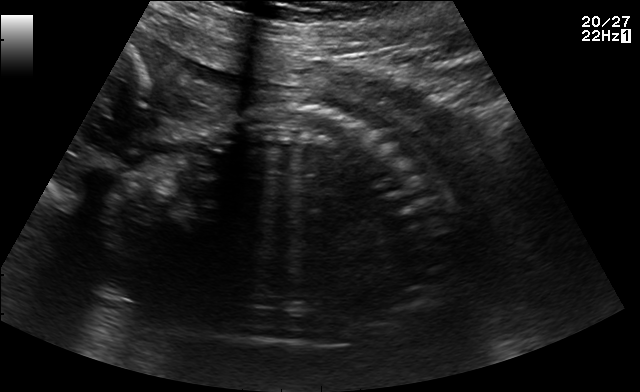
This is a 2D ultrasound frame. Does it show fetal abdomen, fetal brain, fetal femur, fetal thorax, maternal cervix, or other? If it's fetal brain and one of the three standard brain planes (trans-thalamic, trans-cerebellum, trans-ventricular), name which.

Other